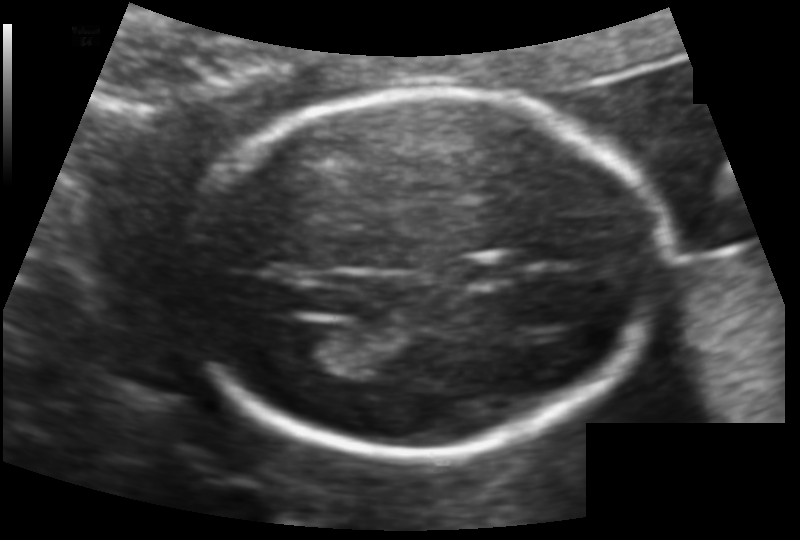
In this fetal head ultrasound, give bounding boxes for the head outline, cavum septum pellucidum (CSP), and lateral ventricle (LV), where visible. Image width: 90.1 mm.

Head: [184,92,618,457]
CSP: [457,252,522,288]
Lateral ventricle: [276,318,351,371]